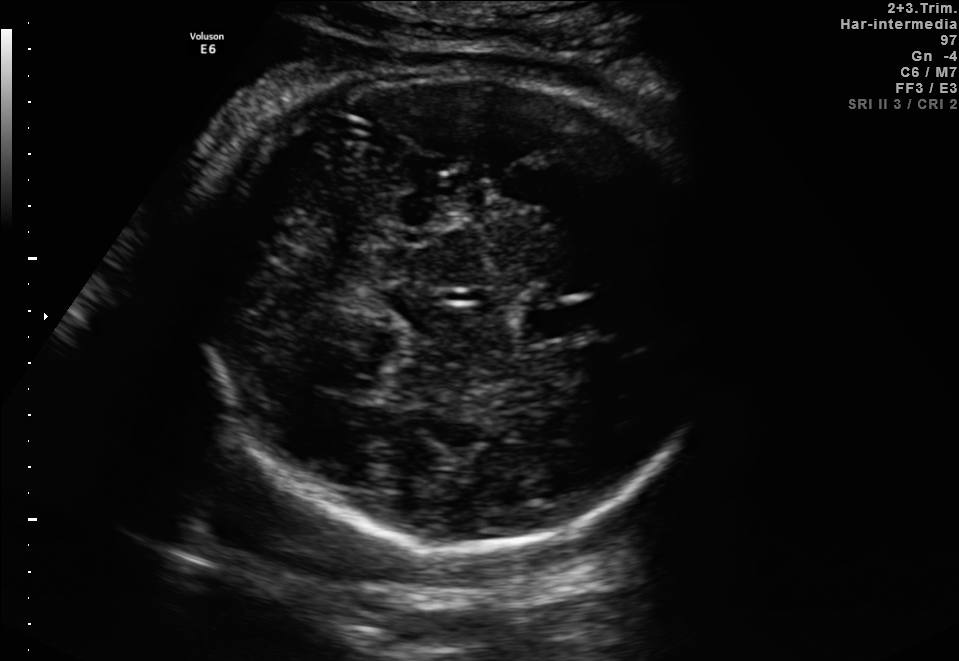
In this fetal brain, trans-thalamic plane, give bounding boxes for the head outline, cavum septum pellucidum (CSP), and lateral ventricle (LV), where visible.

Head: [192,72,715,545]
CSP: [524,299,594,343]